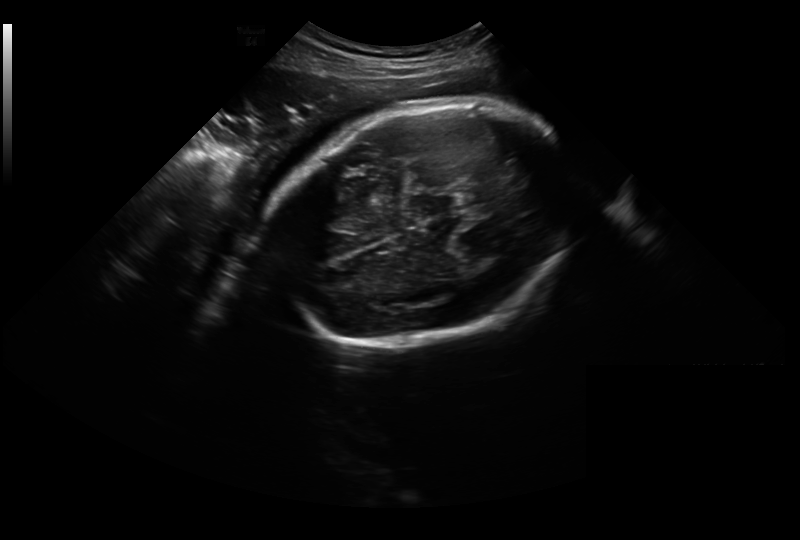
In this fetal head ultrasound, give the bounding box of the fetal head. Image width: 261.1 mm.

[269,102,573,346]